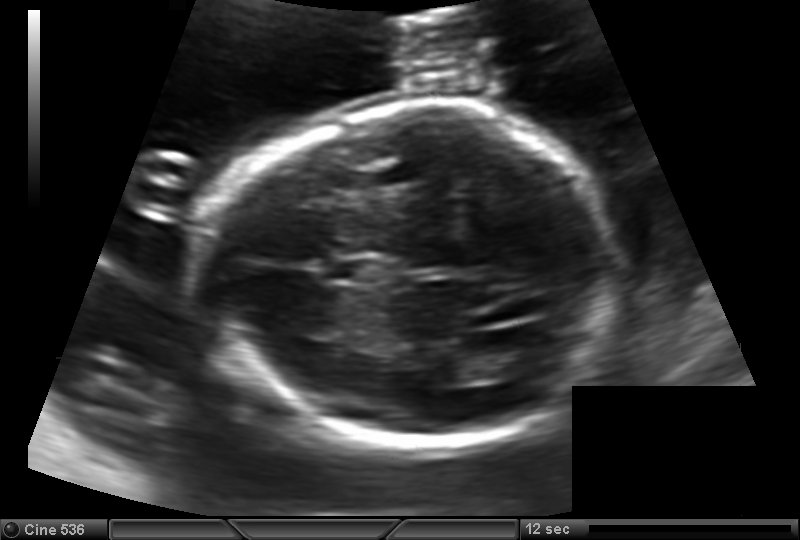
From this fetal ultrasound, estimate the head circumference (image width 115.2 mm).

Head circumference: 183.1 mm.